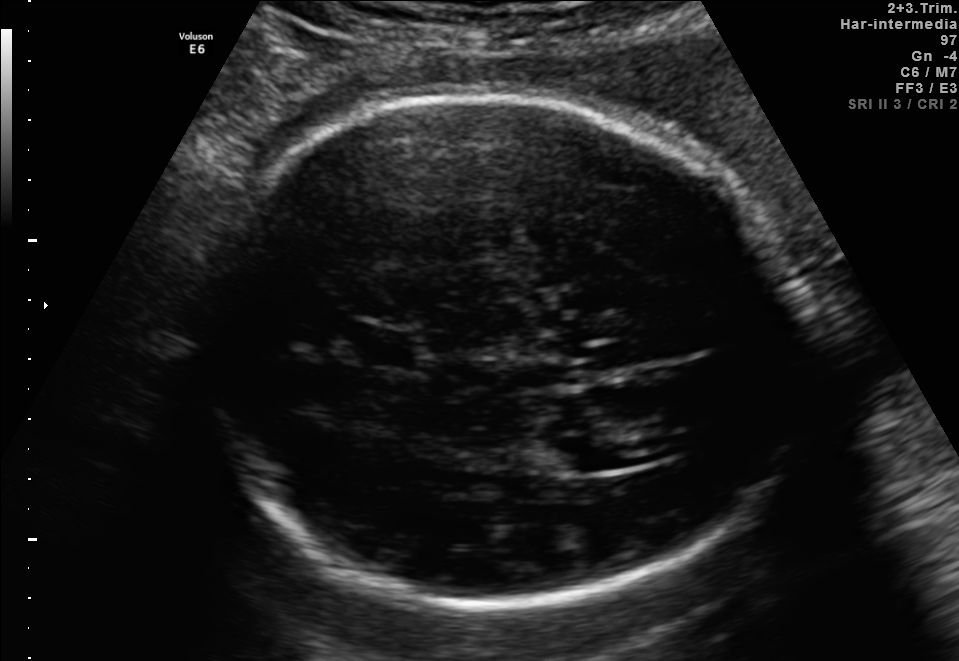
Fetal brain, trans-ventricular plane. Where is the lateral ventricle?

Lateral ventricle bounding box: [537,428,622,478]